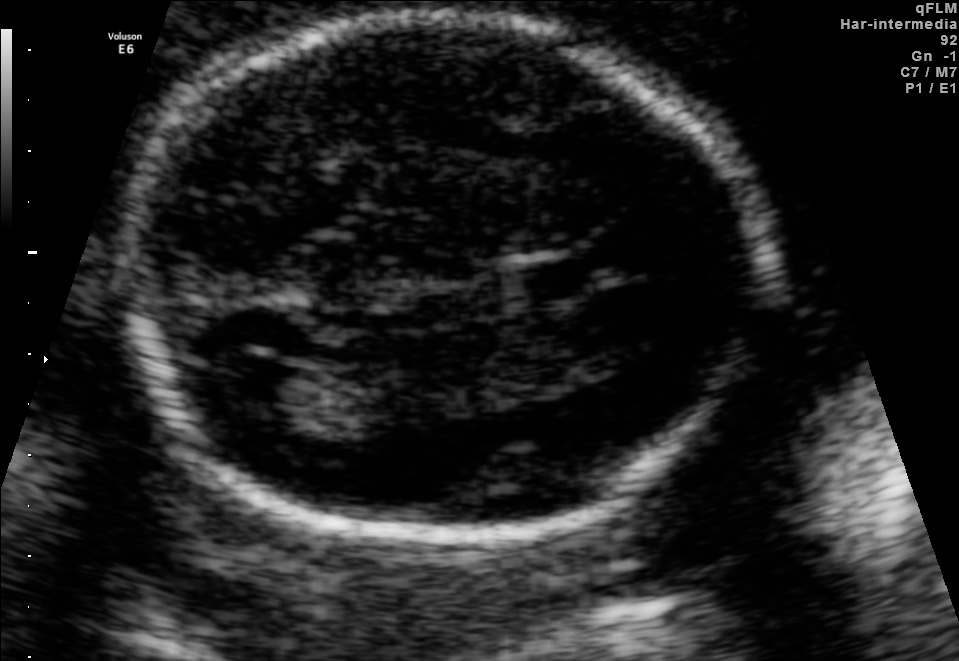
In this fetal brain, trans-ventricular plane, give bounding boxes for the head outline, cavum septum pellucidum (CSP), and lateral ventricle (LV), where visible.

Head: [101,6,796,561]
CSP: [498,241,612,316]
Lateral ventricle: [210,352,325,420]